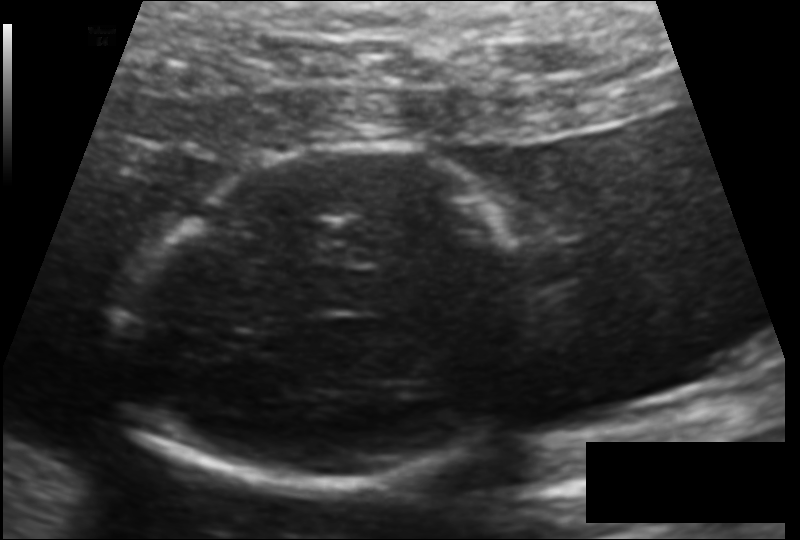
Fetal head ultrasound. Image width: 99.4 mm. Where is the fetal head?

Head bounding box: [126,148,527,490]